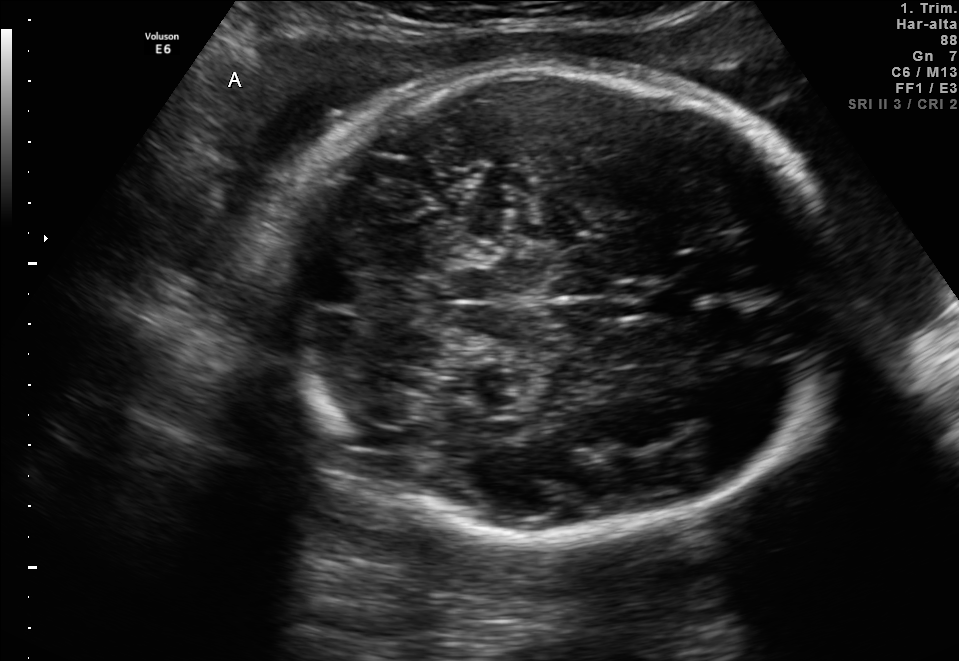
Fetal brain, trans-cerebellum plane. Locate the fetal head and, if visible, the cavum septum pellucidum (CSP) and lateral ventricle (LV). Give bounding boxes as [x1,y1,x2,y2].

Head: [260,66,849,537]